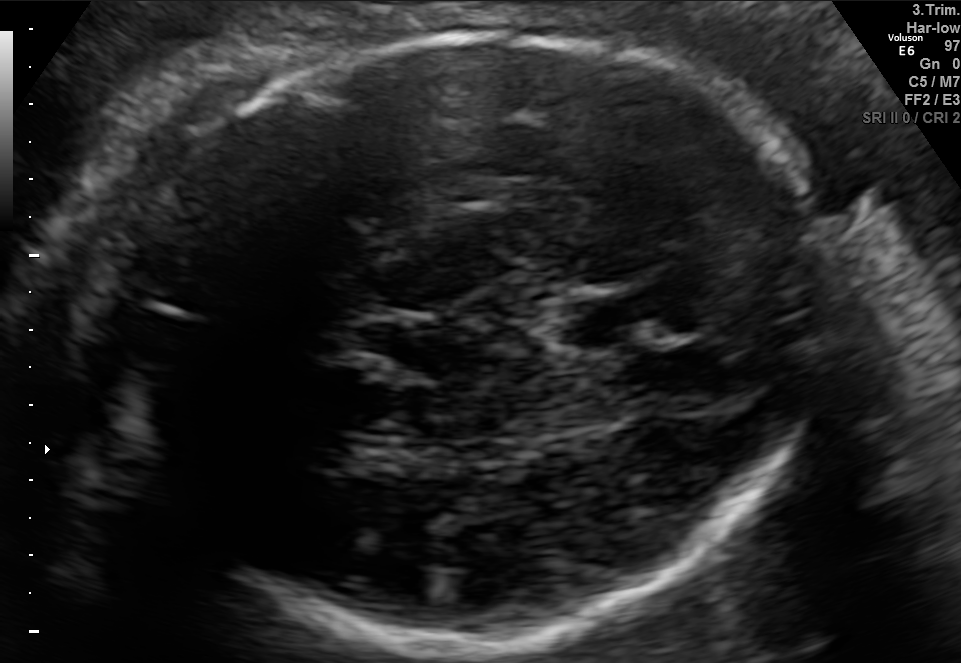
Fetal brain, trans-thalamic plane. Locate the cavum septum pellucidum.

CSP: [551,279,668,358]